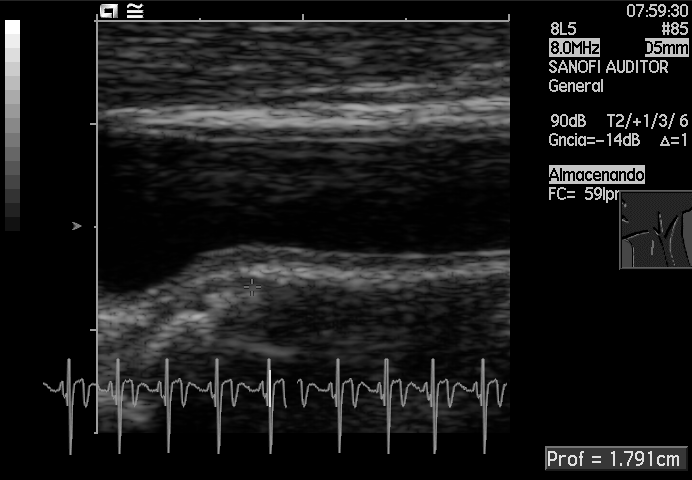
Identify the standard plane in this ultrasound image: fetal abdomen, fetal brain, fetal femur, fetal thorax, maternal cervix, or other. If it's fetal brain and one of the three standard brain planes (trans-thalamic, trans-cerebellum, trans-ventricular), name which.

Other